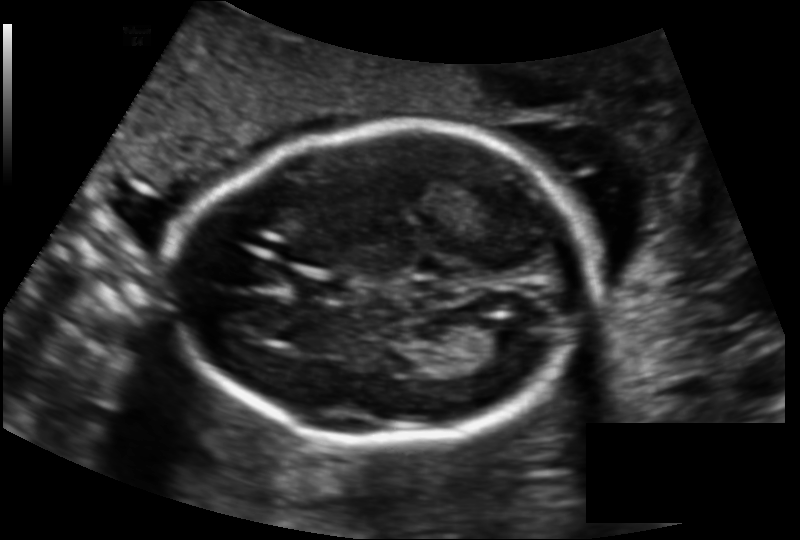
Fetal head ultrasound. Image width: 109.7 mm. Where is the cavum septum pellucidum?

CSP bounding box: [297,272,351,303]